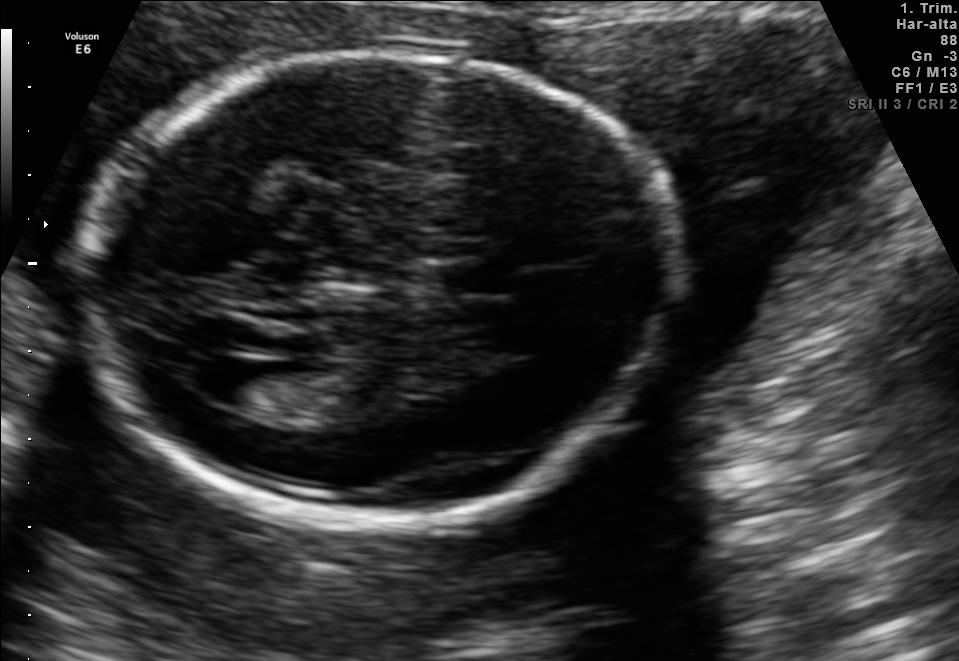
In this fetal brain, trans-ventricular plane, give bounding boxes for the head outline, cavum septum pellucidum (CSP), and lateral ventricle (LV), where visible.

Head: [67,46,692,527]
CSP: [433,257,526,299]
Lateral ventricle: [178,344,265,412]